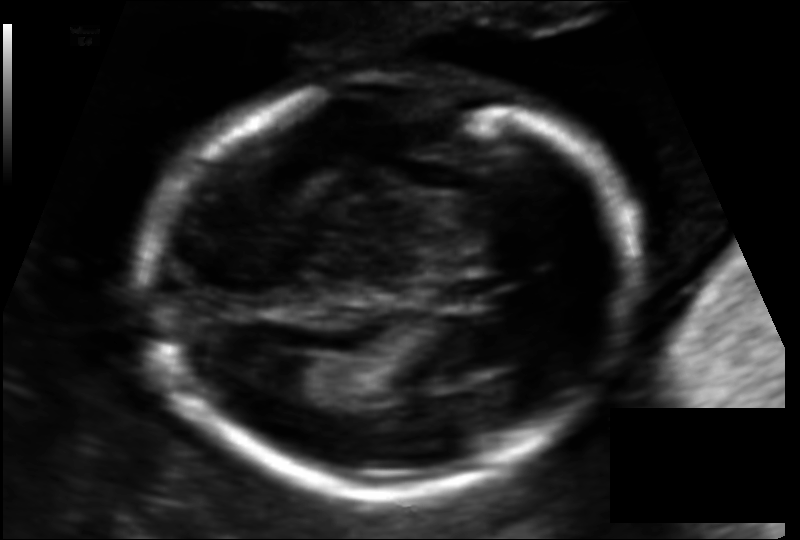
What is the fetal head circumference? Image width is 92.3 mm.

170.9 mm